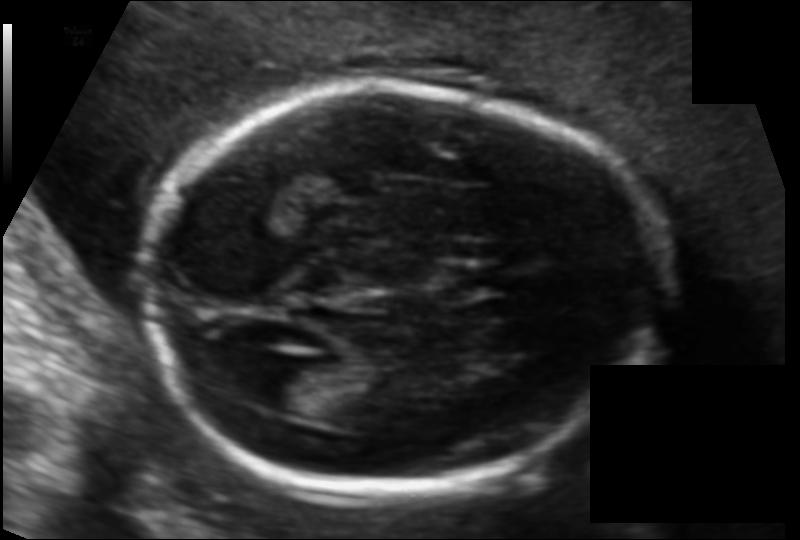
Measure the fetal head circumference shown in this ultrasound image. Image width: 88.8 mm.

Head circumference: 165.6 mm.